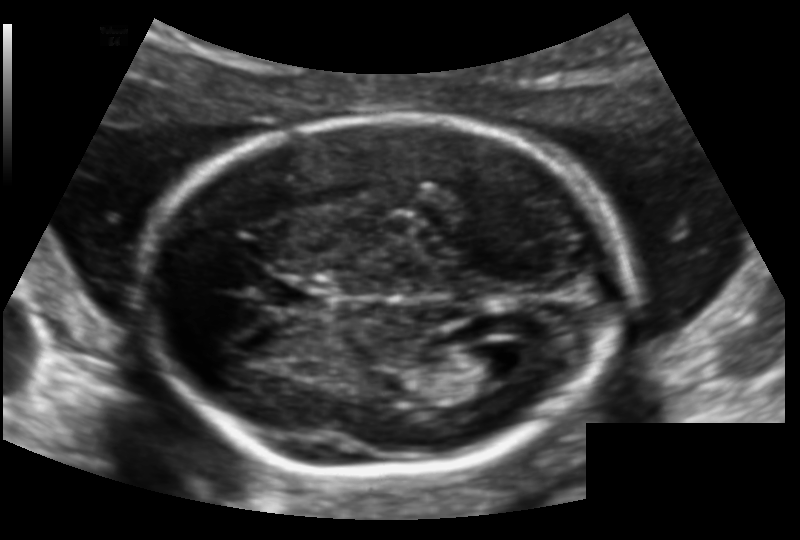
Measure the fetal head circumference shown in this ultrasound image. Image width: 102.0 mm.

Head circumference: 174.1 mm.